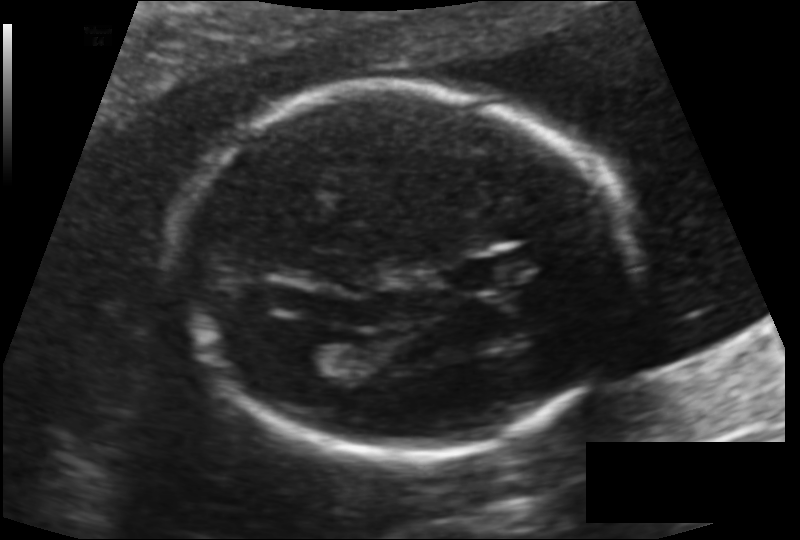
In this fetal head ultrasound, give the bounding box of the lateral ventricle. Image width: 104.6 mm.

[298,343,359,379]